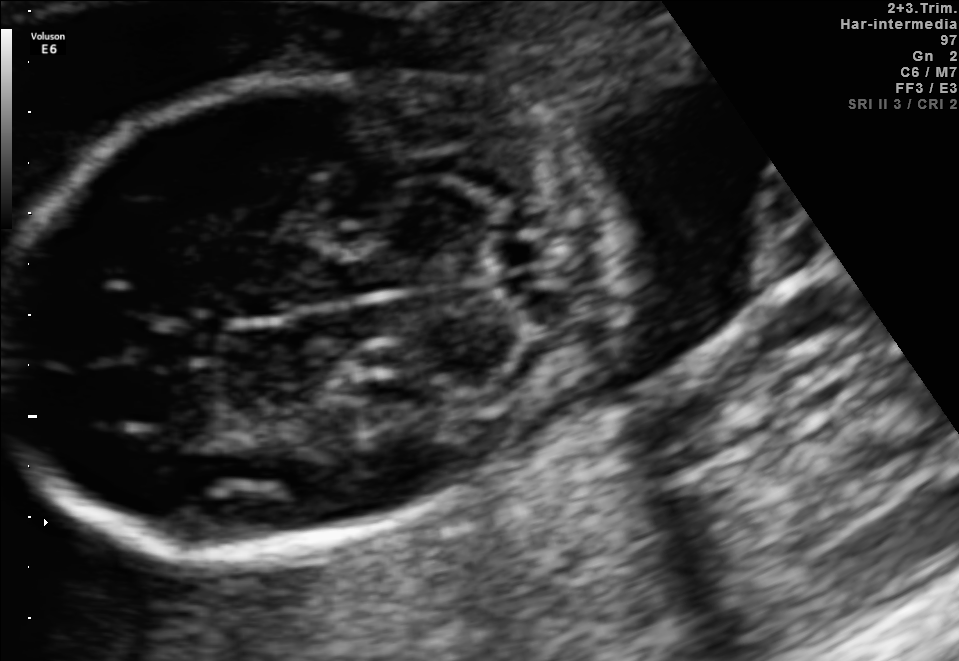
In this fetal brain, trans-cerebellum plane, give the bounding box of the cavum septum pellucidum.

[138,318,220,372]